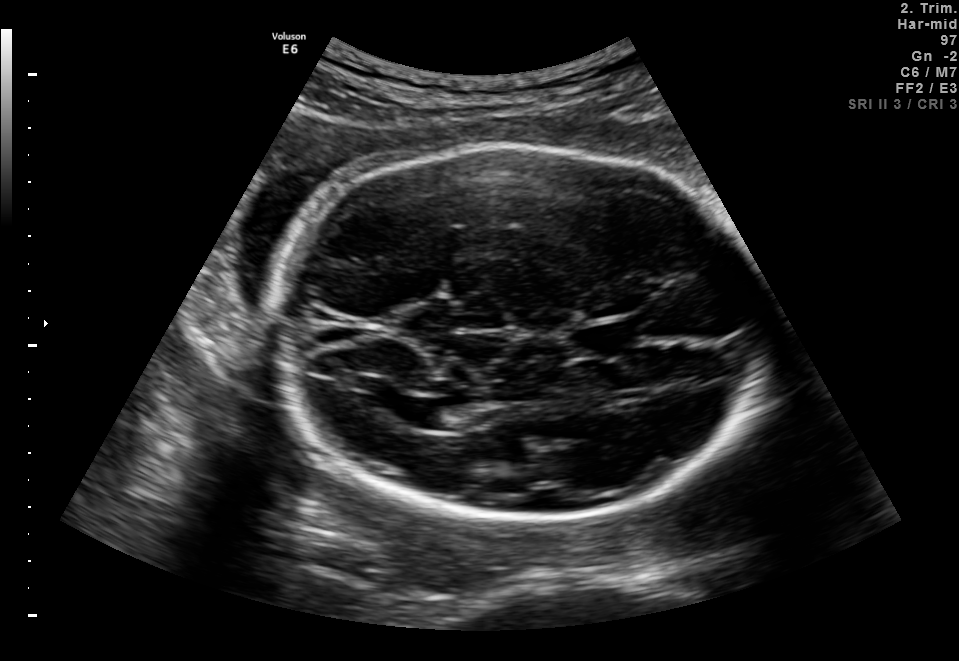
In this fetal brain, trans-ventricular plane, give the bounding box of the lateral ventricle.

[391,395,442,430]